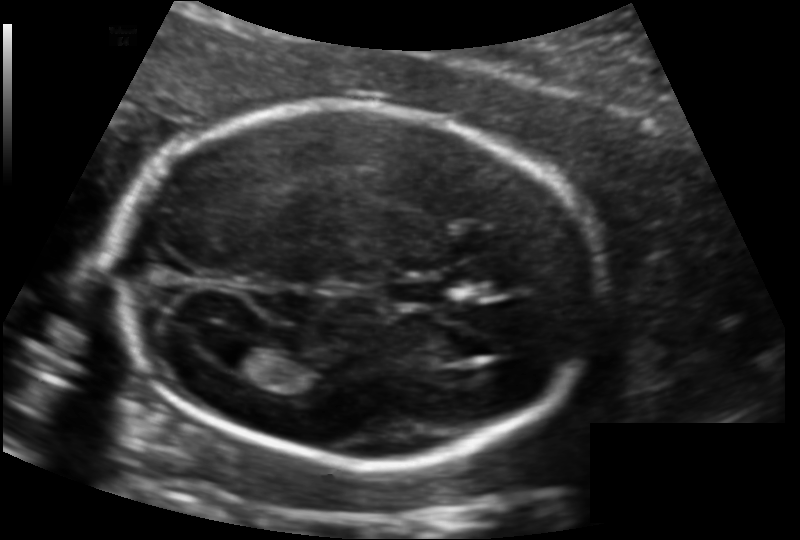
In this fetal head ultrasound, give the bounding box of the fetal head. Image width: 107.1 mm.

[115,104,595,466]